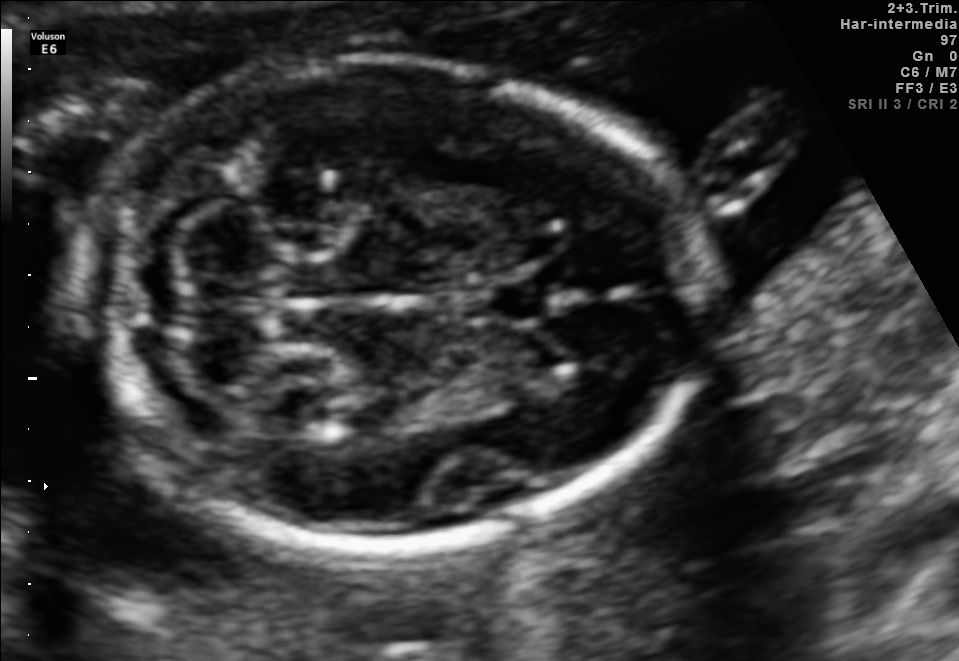
Fetal brain, trans-cerebellum plane. Where is the cavum septum pellucidum?

CSP bounding box: [477,276,554,325]